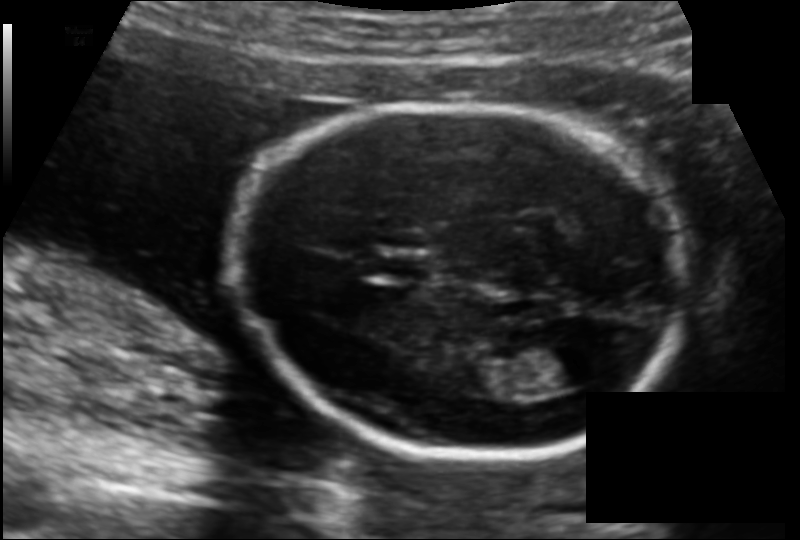
Fetal head ultrasound. Image width: 100.4 mm. Where is the fetal head?

Head bounding box: [236,103,684,455]